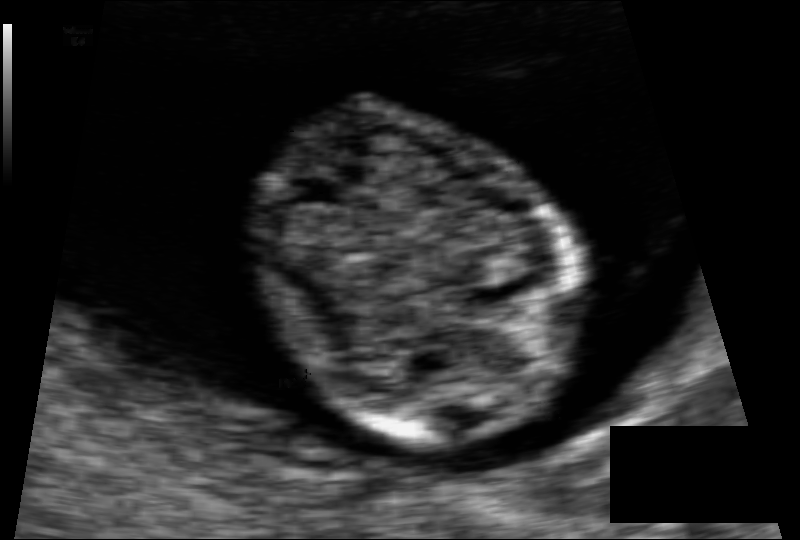
From this fetal ultrasound, estimate the head circumference (image width 49.5 mm).

Head circumference: 65.7 mm.